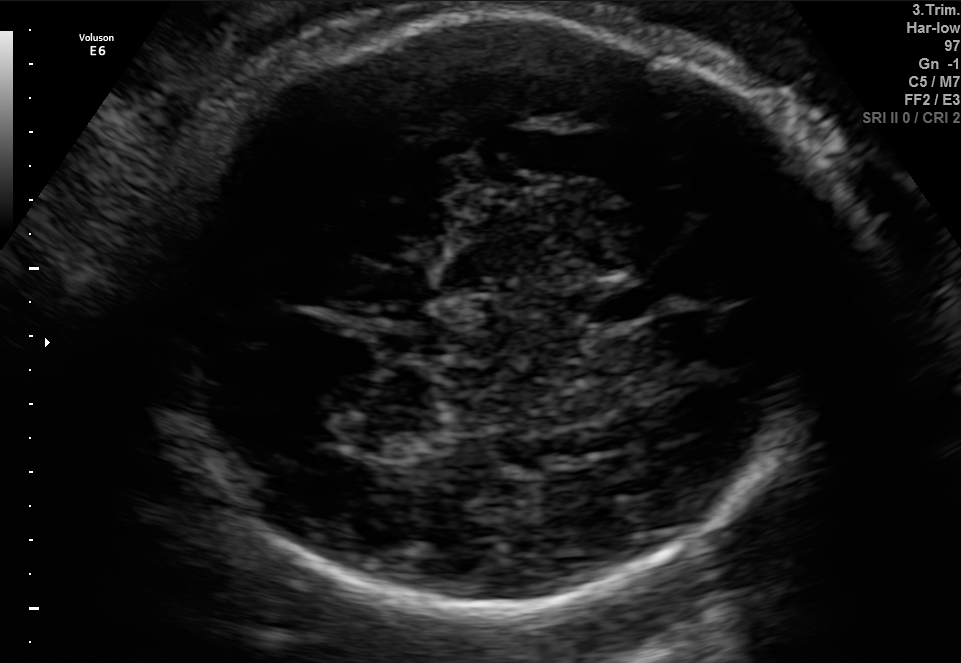
In this fetal brain, trans-thalamic plane, give the bounding box of the fetal head.

[149,12,836,609]